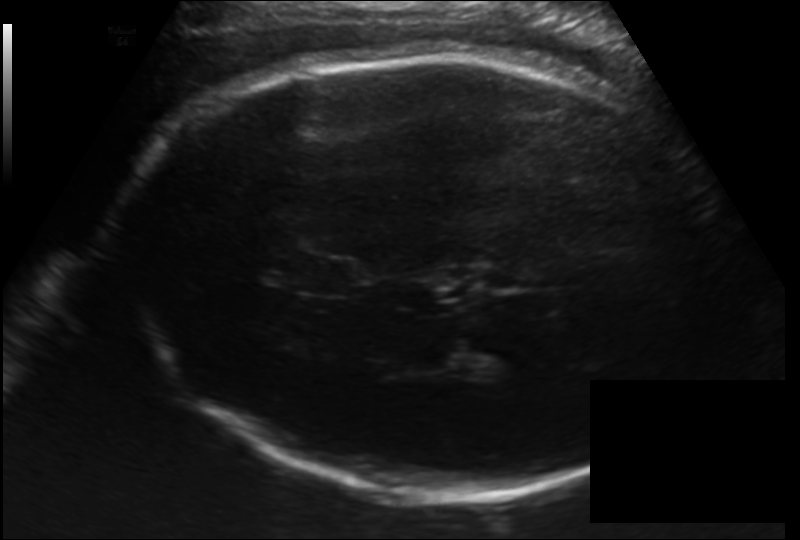
Estimate the fetal head circumference from this 2D ultrasound.

Head circumference: 328.6 mm (image width 153.4 mm).